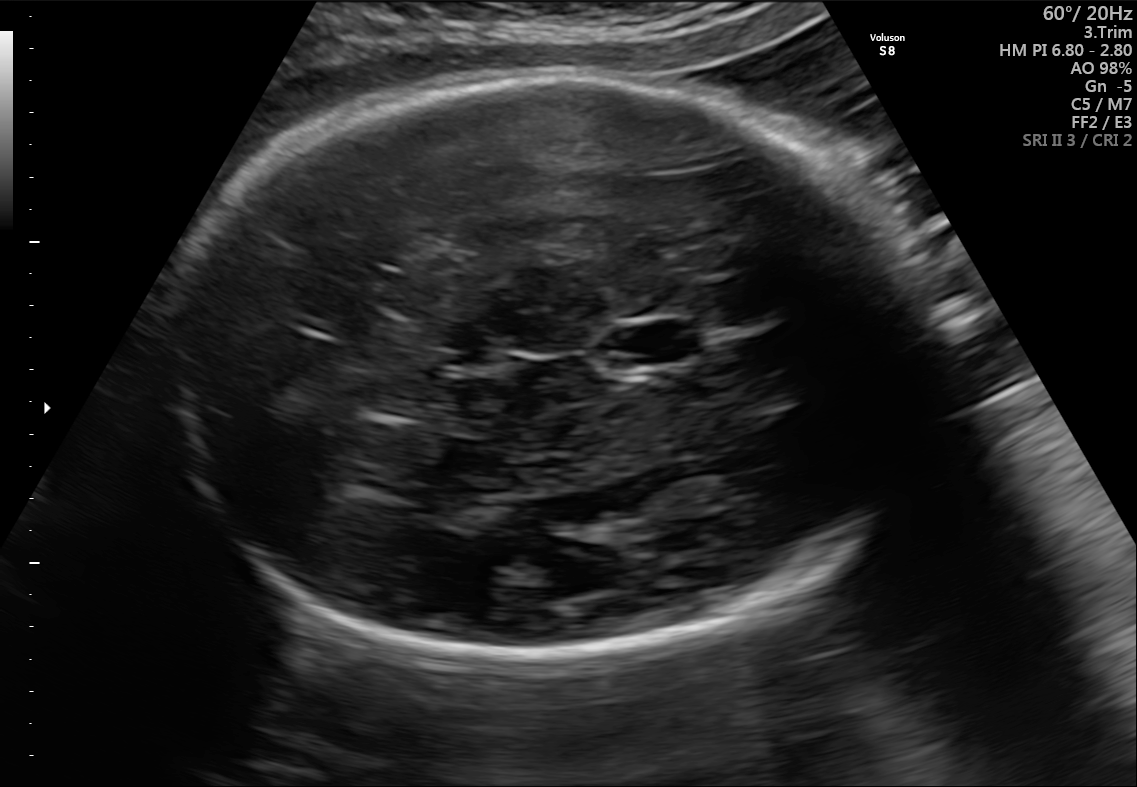
In this fetal brain, trans-thalamic plane, give the bounding box of the fetal head.

[155,74,944,663]